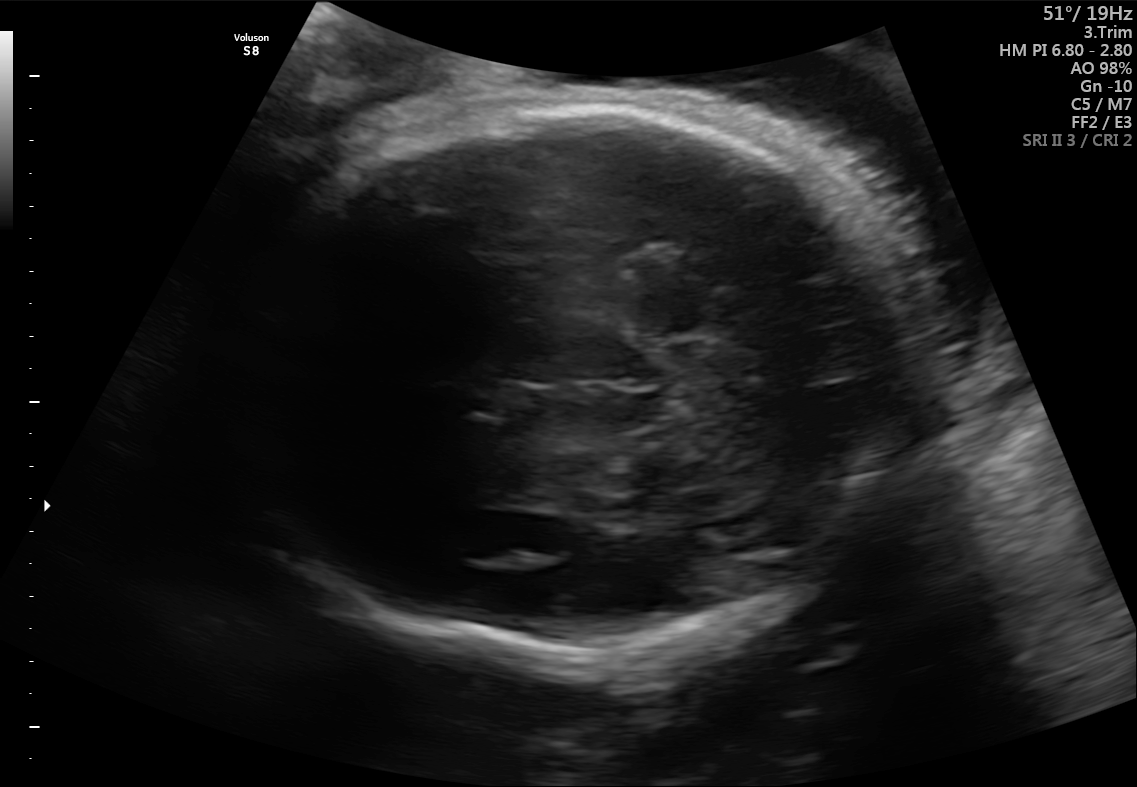
Fetal brain, trans-thalamic plane. Locate the fetal head.

Head: [210,98,934,656]